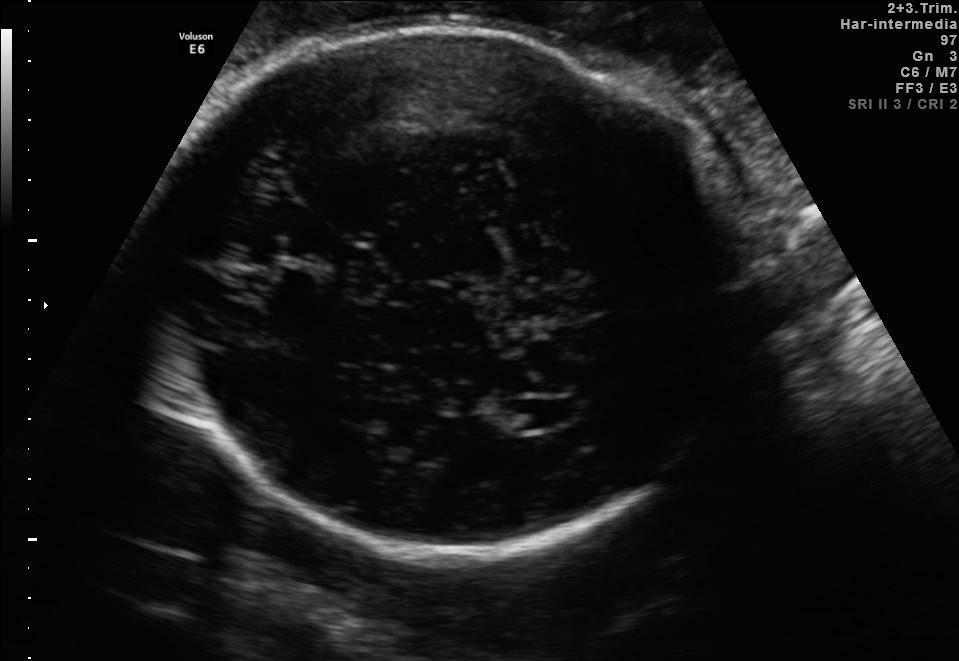
Fetal brain, trans-ventricular plane. Locate the fetal head.

Head: [147,22,762,559]